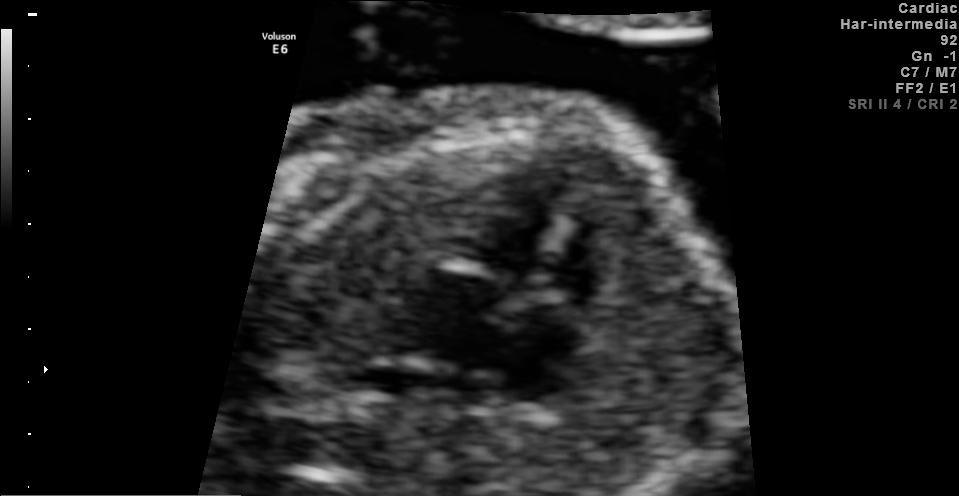
This is a 2D ultrasound frame. Does it show fetal abdomen, fetal brain, fetal femur, fetal thorax, maternal cervix, or other? If it's fetal brain and one of the three standard brain planes (trans-thalamic, trans-cerebellum, trans-ventricular), name which.

Fetal thorax